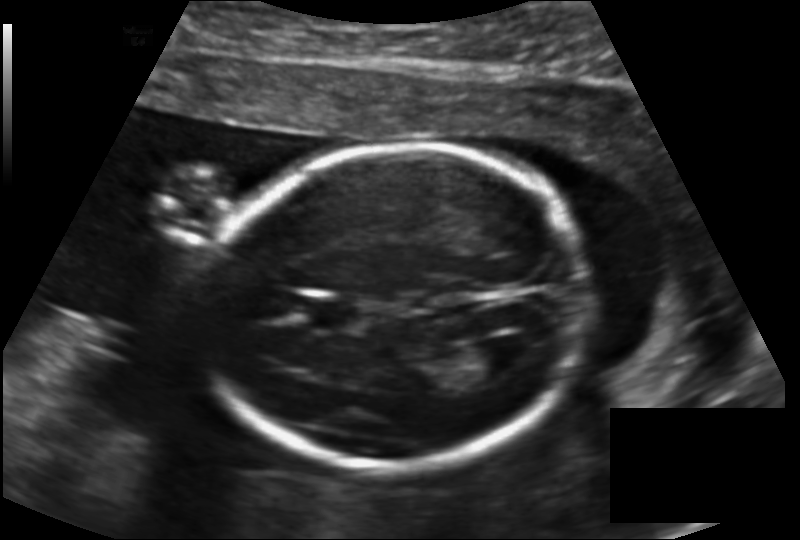
Estimate the fetal head circumference from this 2D ultrasound. Image width: 117.6 mm.

Head circumference: 169.7 mm.